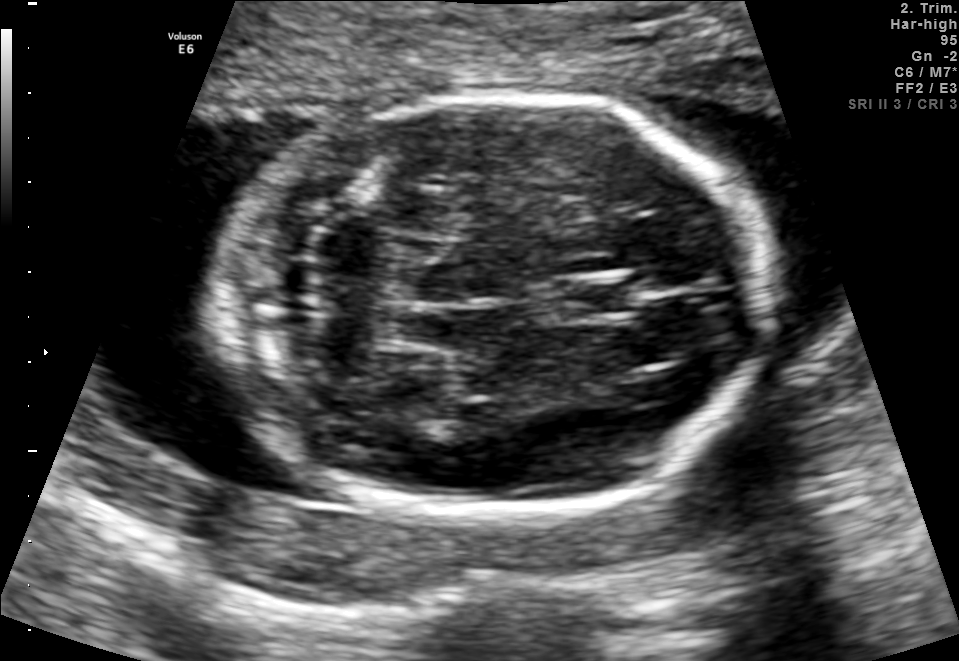
Fetal brain, trans-cerebellum plane. Give [x1,y1,x2,y2] bounding boxes for each visible structure among: fetal head, CSP, LV.

Head: [210,95,773,518]
CSP: [547,277,634,322]